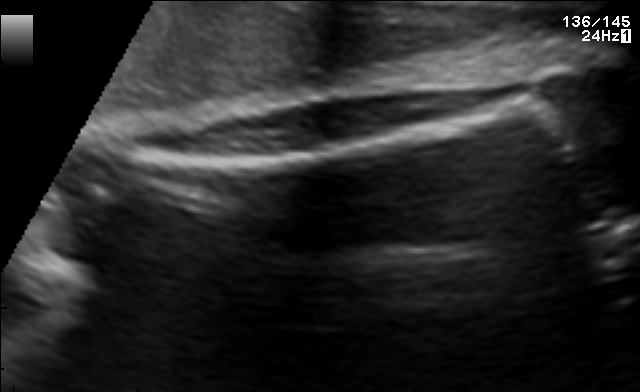
Which standard ultrasound plane is shown: fetal abdomen, fetal brain, fetal femur, fetal thorax, maternal cervix, or other? If it's fetal brain and one of the three standard brain planes (trans-thalamic, trans-cerebellum, trans-ventricular), name which.

Fetal femur